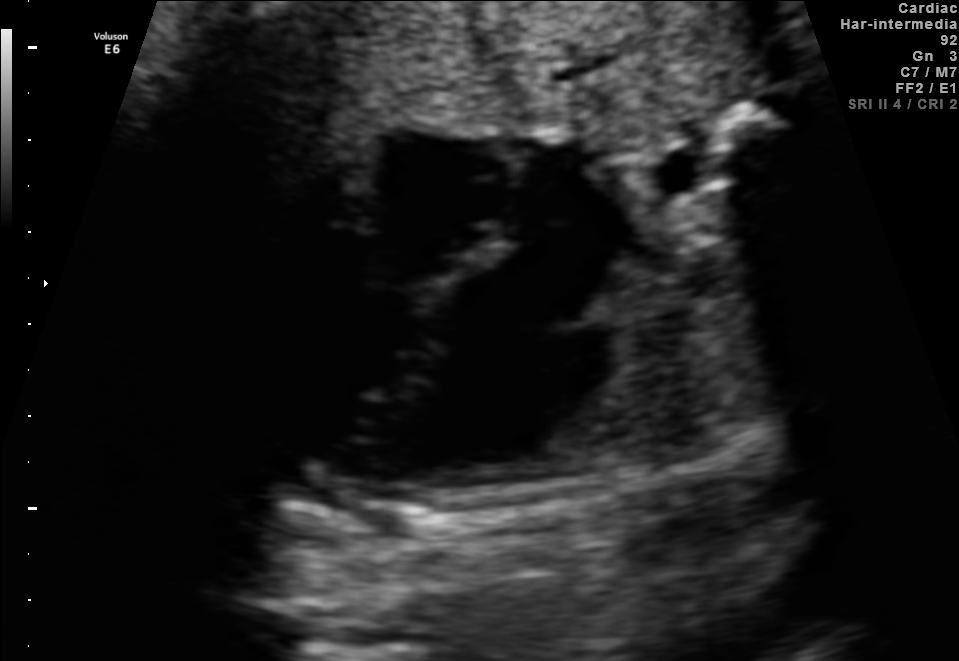
This is a 2D ultrasound frame. Does it show fetal abdomen, fetal brain, fetal femur, fetal thorax, maternal cervix, or other? If it's fetal brain and one of the three standard brain planes (trans-thalamic, trans-cerebellum, trans-ventricular), name which.

Fetal thorax